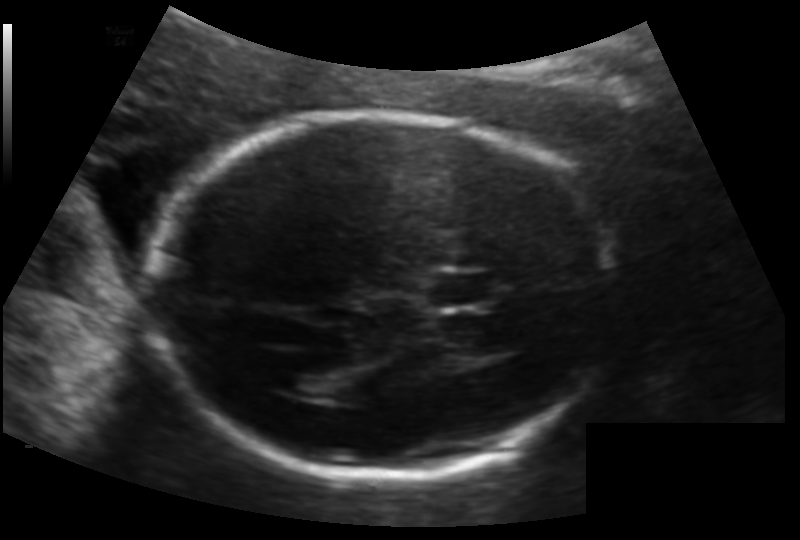
In this fetal head ultrasound, give the bounding box of the cavum septum pellucidum. Image width: 106.4 mm.

[425,268,498,310]